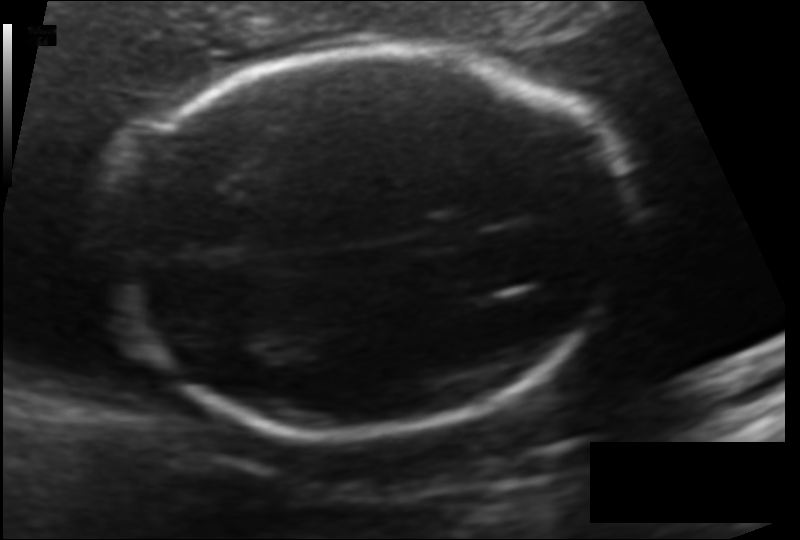
In this fetal head ultrasound, give bounding boxes for the head outline, cavum septum pellucidum (CSP), and lateral ventricle (LV), where visible. Image width: 97.8 mm.

Head: [109,47,631,431]